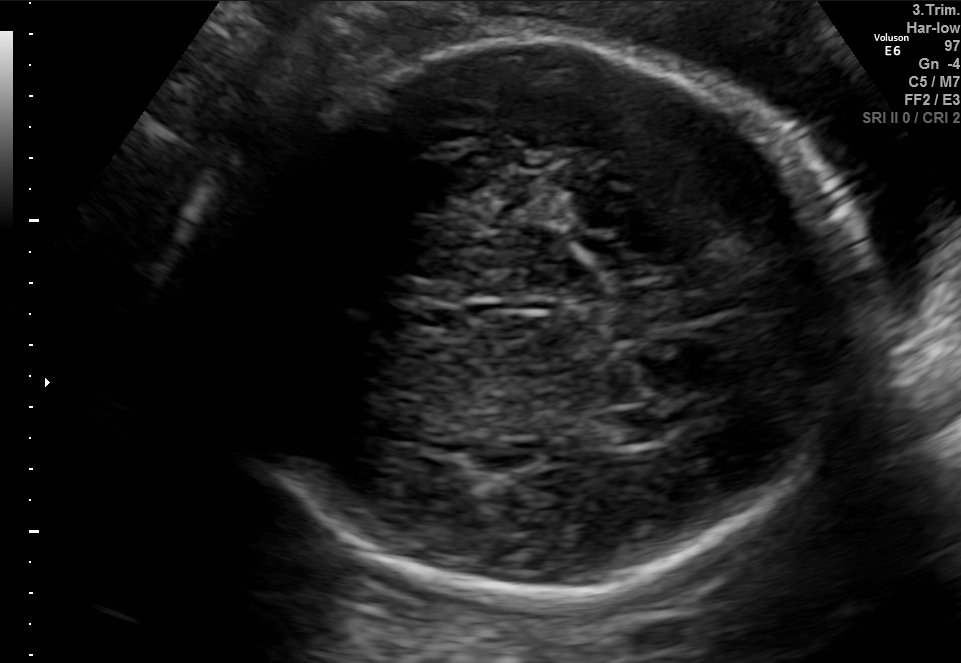
Fetal brain, trans-thalamic plane. Locate the lateral ventricle.

Lateral ventricle: [584,404,662,453]